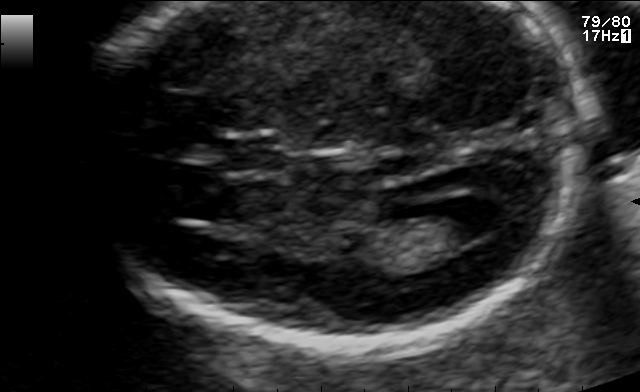
In this fetal brain, trans-ventricular plane, give the bounding box of the lateral ventricle.

[424,184,511,251]